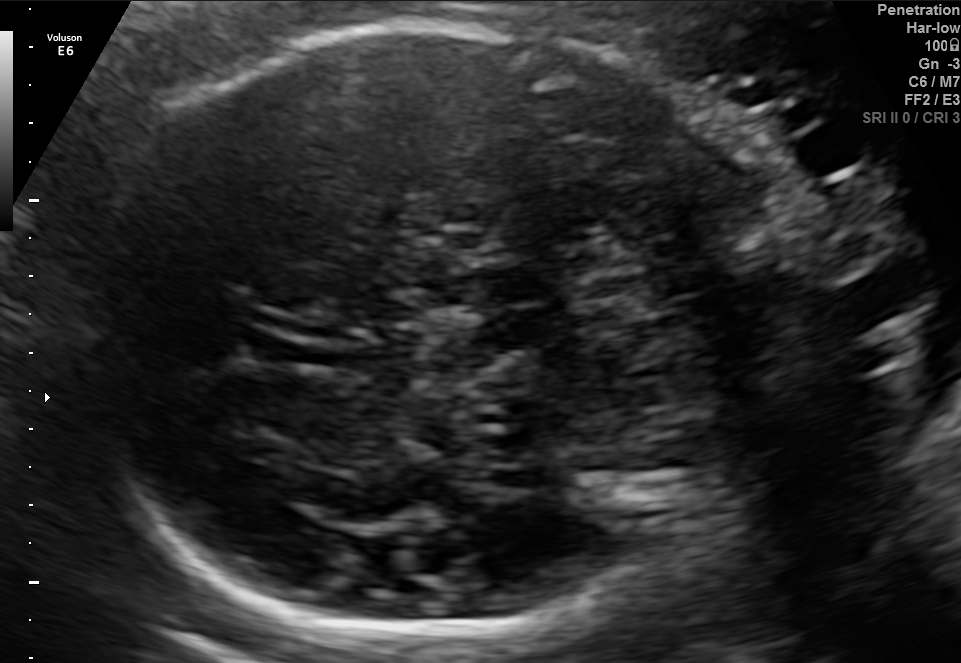
Fetal brain, trans-thalamic plane. Locate the fetal head.

Head: [74,25,775,640]